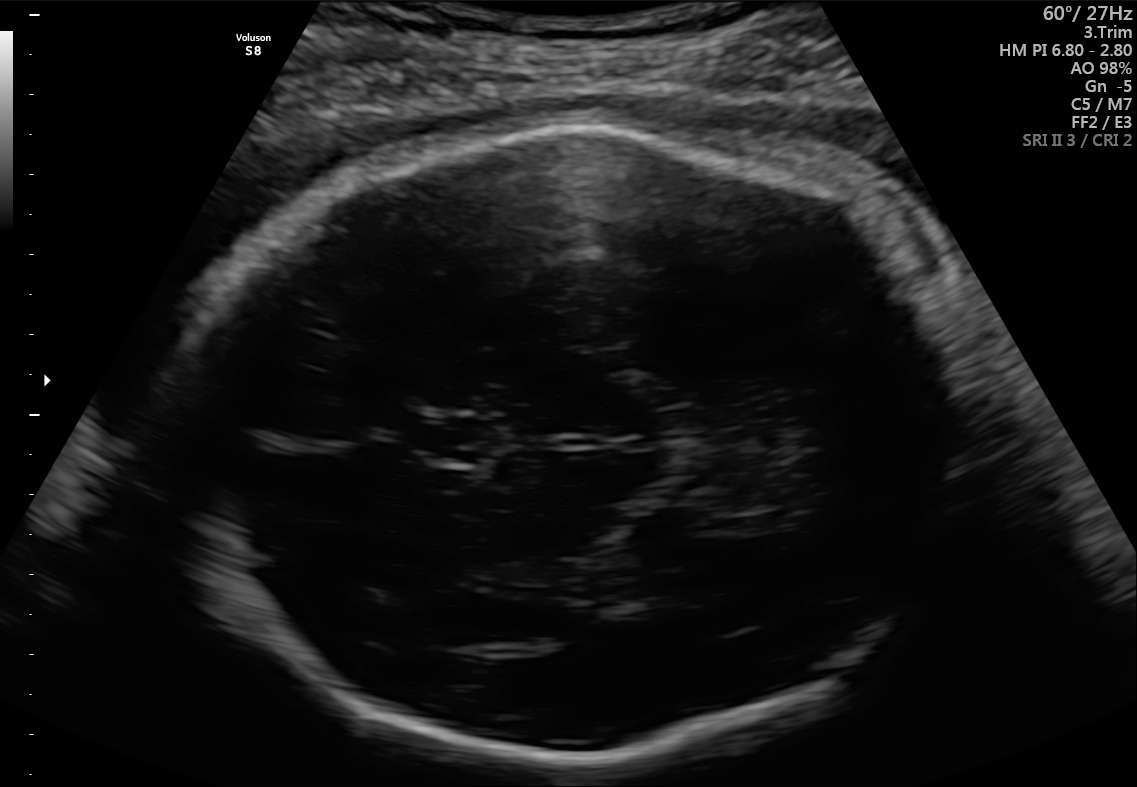
This is a 2D ultrasound frame. Does it show fetal abdomen, fetal brain, fetal femur, fetal thorax, maternal cervix, or other? If it's fetal brain and one of the three standard brain planes (trans-thalamic, trans-cerebellum, trans-ventricular), name which.

Fetal brain (trans-thalamic plane)